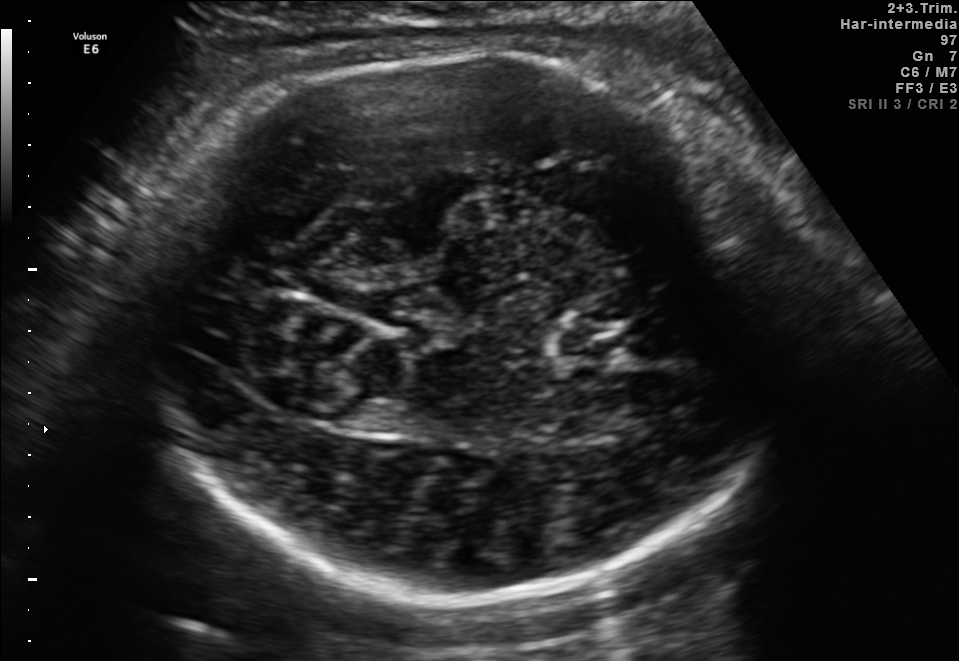
In this fetal brain, trans-thalamic plane, give bounding boxes for the head outline, cavum septum pellucidum (CSP), and lateral ventricle (LV), where visible.

Head: [140,51,797,594]